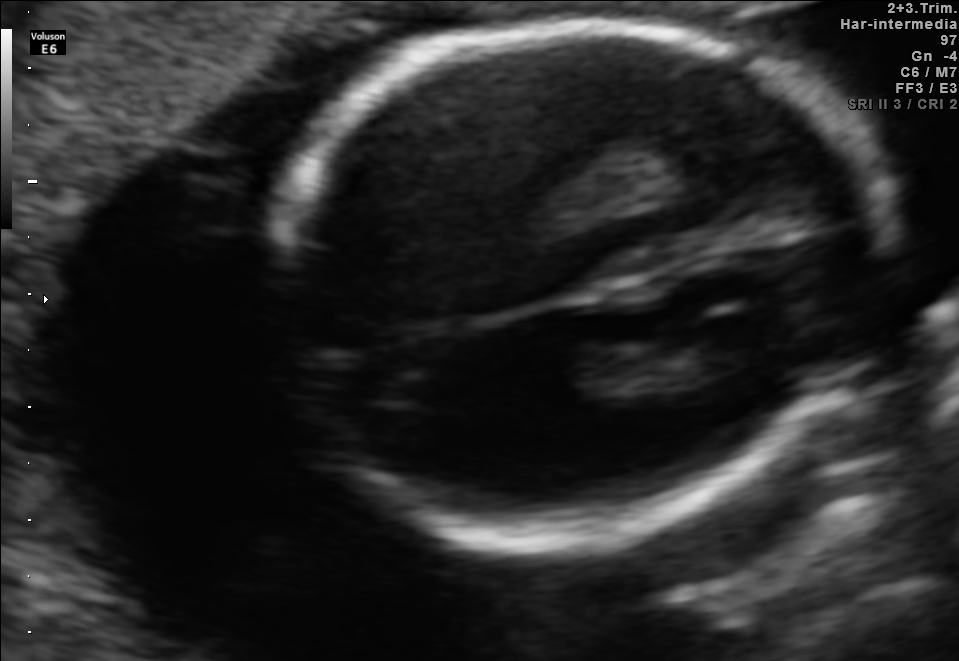
Fetal brain, trans-thalamic plane. Where is the fetal head?

Head bounding box: [263,20,874,541]